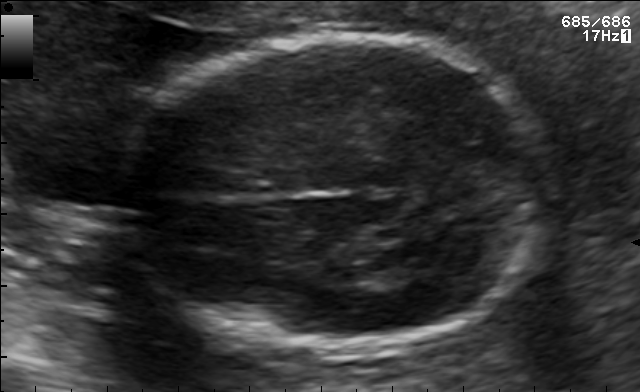
Fetal brain, trans-thalamic plane. Locate the fetal head and, if visible, the cavum septum pellucidum (CSP) and lateral ventricle (LV). Give bounding boxes as [x1,y1,x2,y2].

Head: [123,35,547,355]